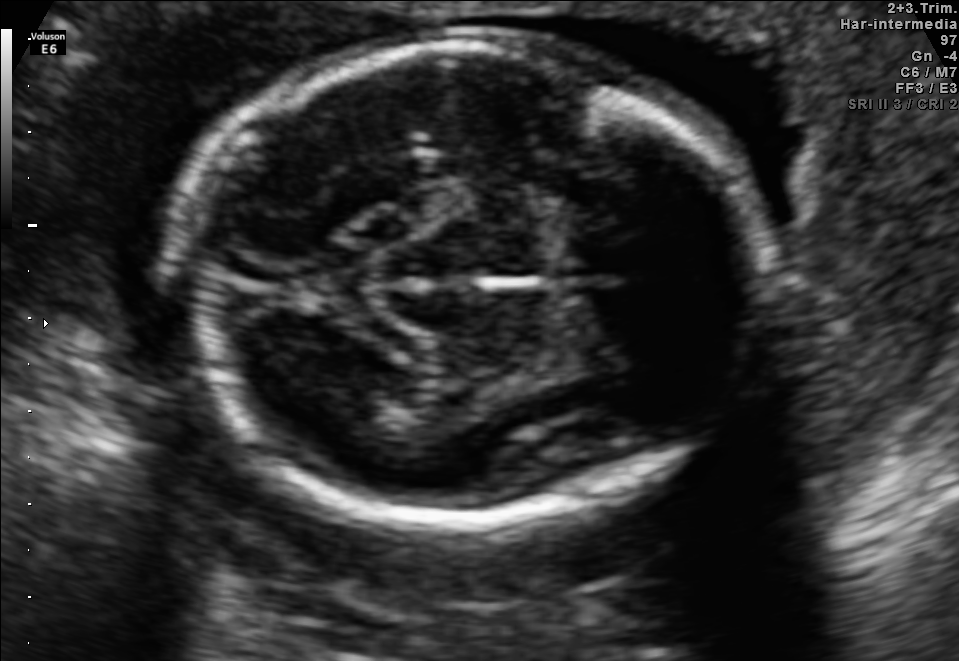
In this fetal brain, trans-thalamic plane, give the bounding box of the fetal head.

[184,35,759,524]